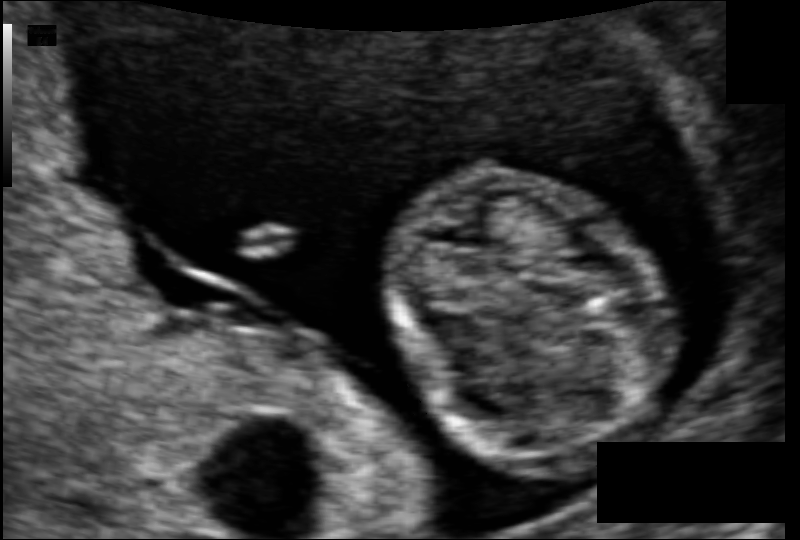
Measure the fetal head circumference shown in this ultrasound image. Image width: 59.6 mm.

Head circumference: 70.5 mm.